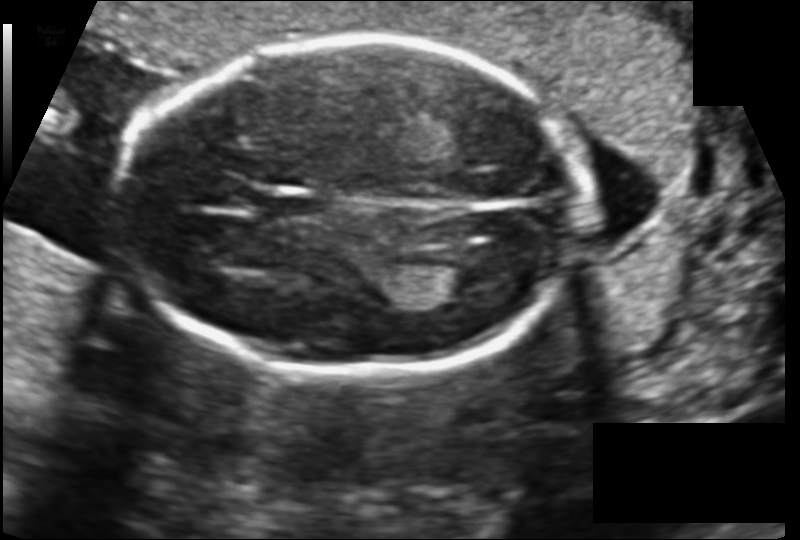
Fetal head ultrasound. Image width: 102.7 mm. Where is the lateral ventricle?

Lateral ventricle bounding box: [419,265,483,299]